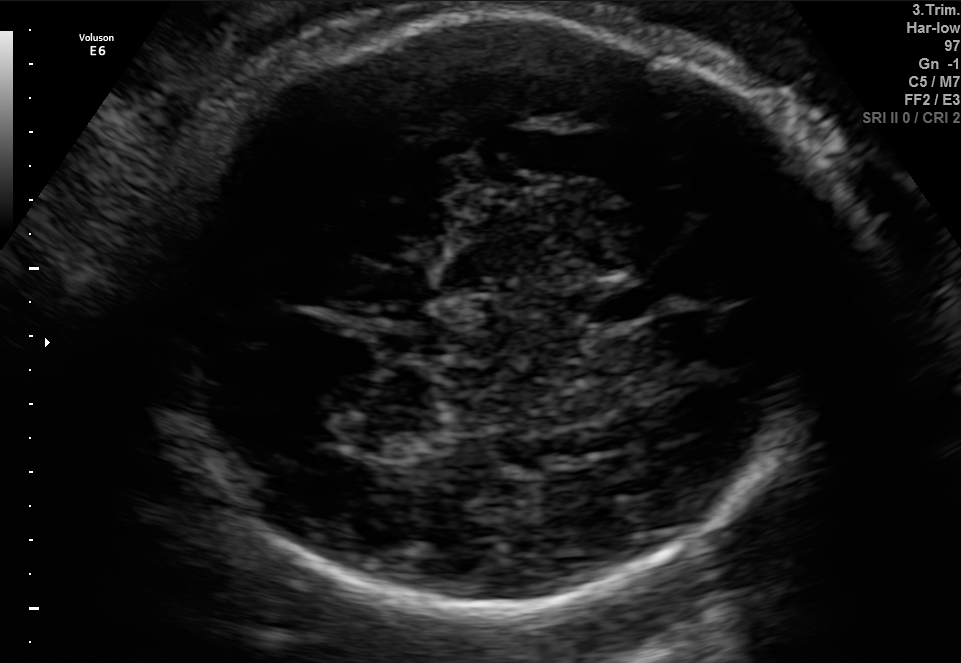
Fetal brain, trans-thalamic plane. Locate the fetal head.

Head: [149,12,836,609]